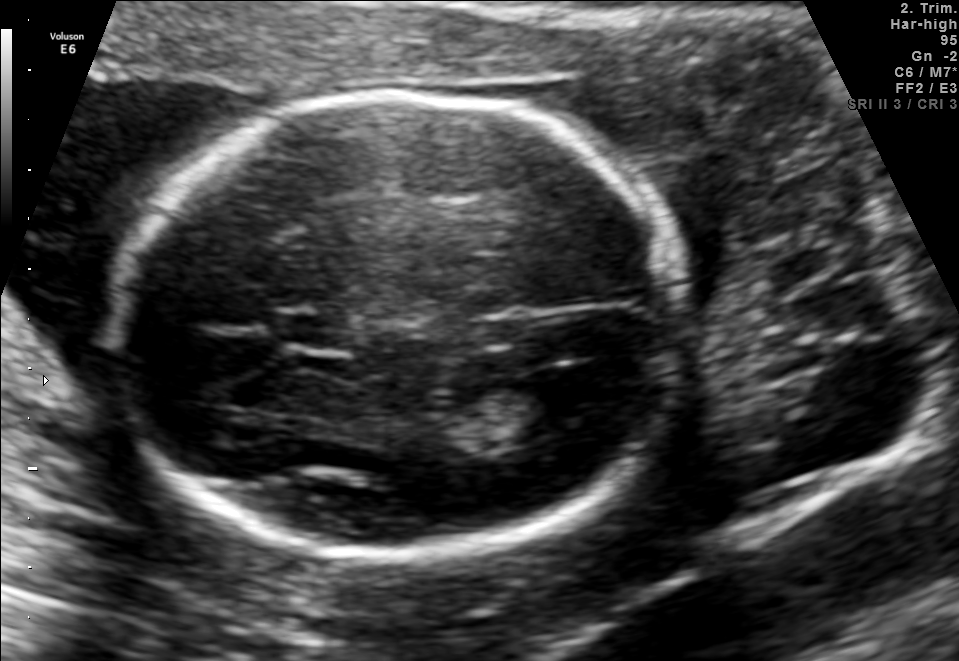
This is a 2D ultrasound frame. Does it show fetal abdomen, fetal brain, fetal femur, fetal thorax, maternal cervix, or other? If it's fetal brain and one of the three standard brain planes (trans-thalamic, trans-cerebellum, trans-ventricular), name which.

Fetal brain (trans-ventricular plane)